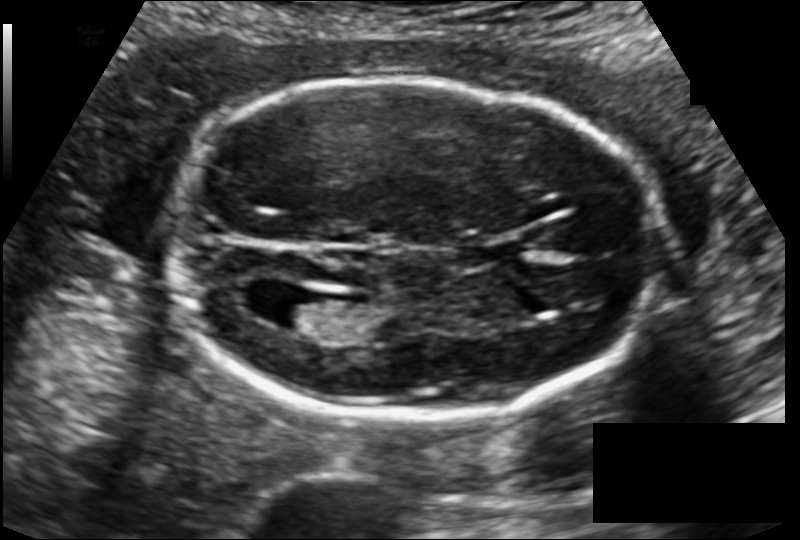
What is the fetal head circumference? Image width is 103.4 mm.

174.7 mm